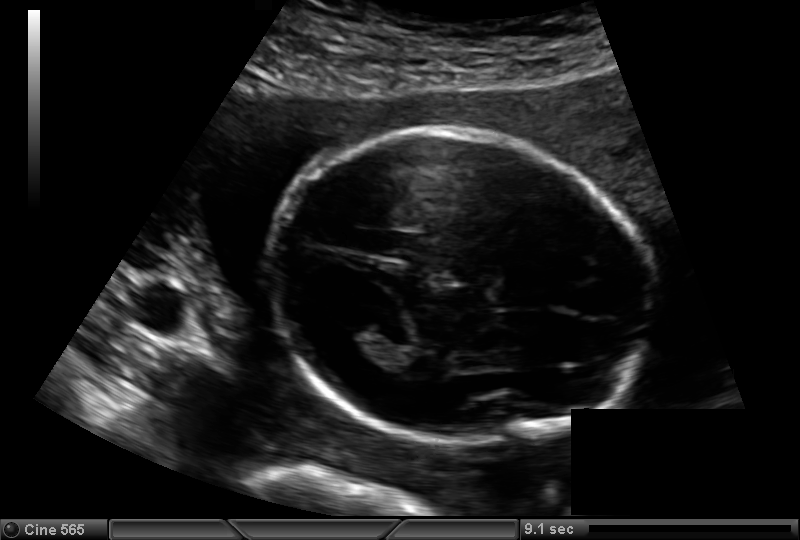
In this fetal head ultrasound, give bounding boxes for the head outline, cavum septum pellucidum (CSP), and lateral ventricle (LV), where visible. Image width: 113.5 mm.

Head: [270,131,653,450]